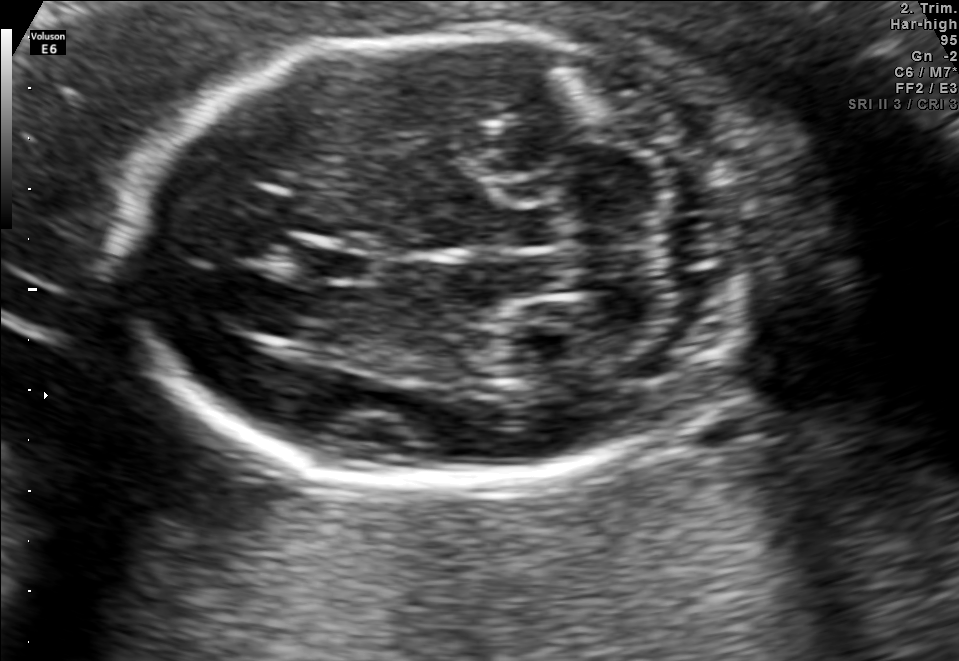
Fetal brain, trans-cerebellum plane. Locate the fetal head.

Head: [122,35,747,482]